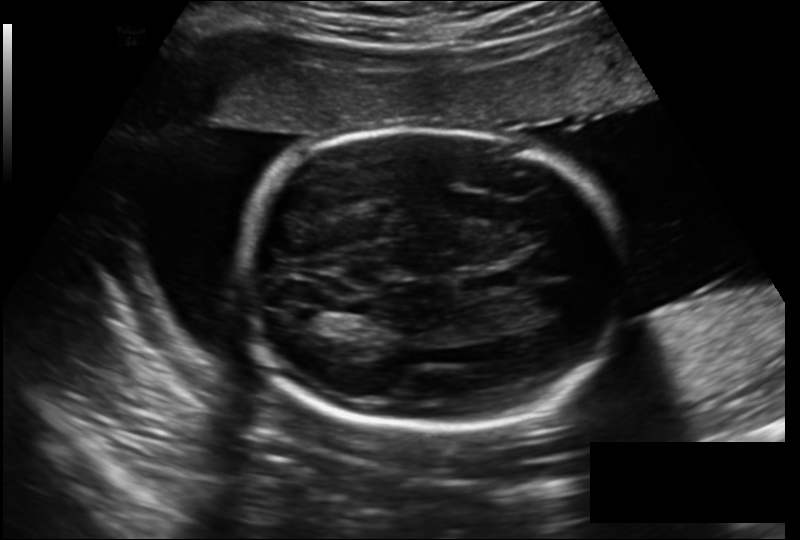
Fetal head ultrasound. Image width: 164.7 mm. Where is the fetal head?

Head bounding box: [239,128,626,430]